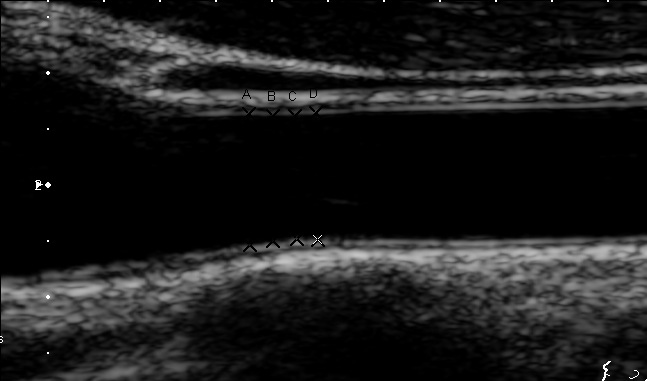
Identify the standard plane in this ultrasound image: fetal abdomen, fetal brain, fetal femur, fetal thorax, maternal cervix, or other. If it's fetal brain and one of the three standard brain planes (trans-thalamic, trans-cerebellum, trans-ventricular), name which.

Other